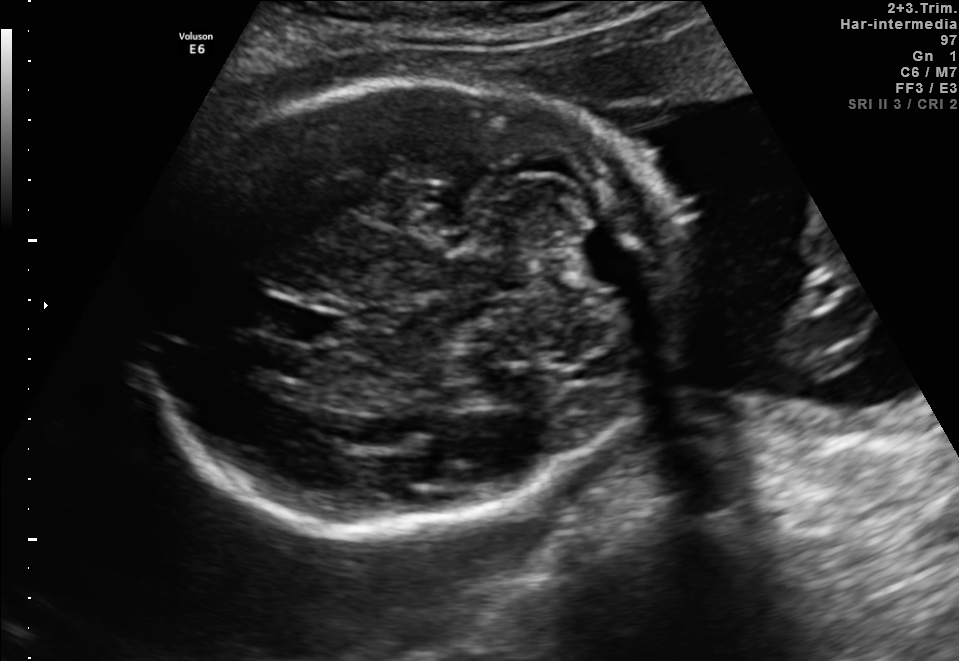
Which standard ultrasound plane is shown: fetal abdomen, fetal brain, fetal femur, fetal thorax, maternal cervix, or other? If it's fetal brain and one of the three standard brain planes (trans-thalamic, trans-cerebellum, trans-ventricular), name which.

Fetal brain (trans-cerebellum plane)